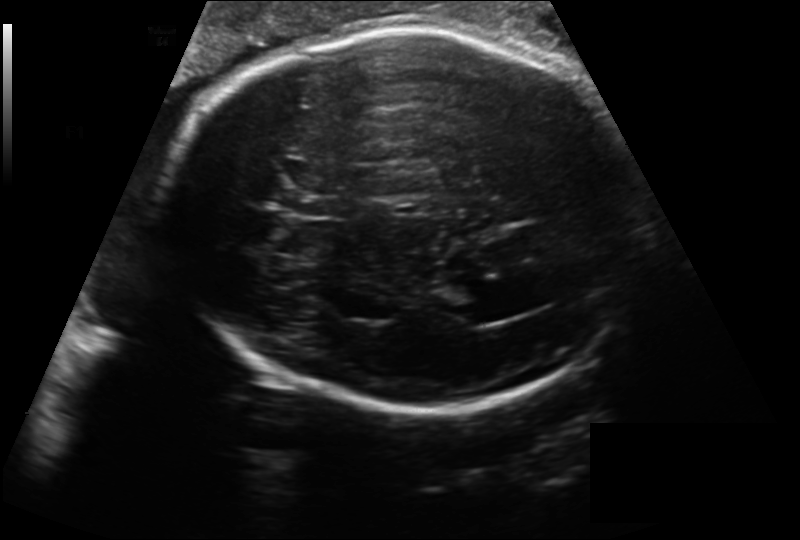
Estimate the fetal head circumference from this 2D ultrasound. Image width: 174.3 mm.

Head circumference: 296.4 mm.